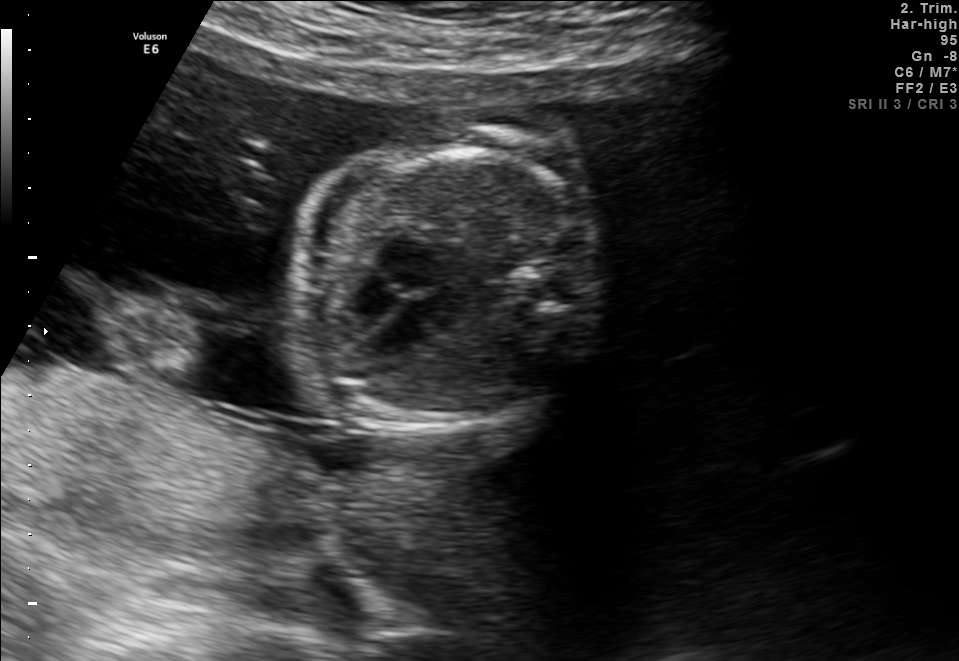
Classify this ultrasound image as one of these — fetal abdomen, fetal brain, fetal femur, fetal thorax, maternal cervix, or other. If it's fetal brain and one of the three standard brain planes (trans-thalamic, trans-cerebellum, trans-ventricular), name which.

Fetal thorax